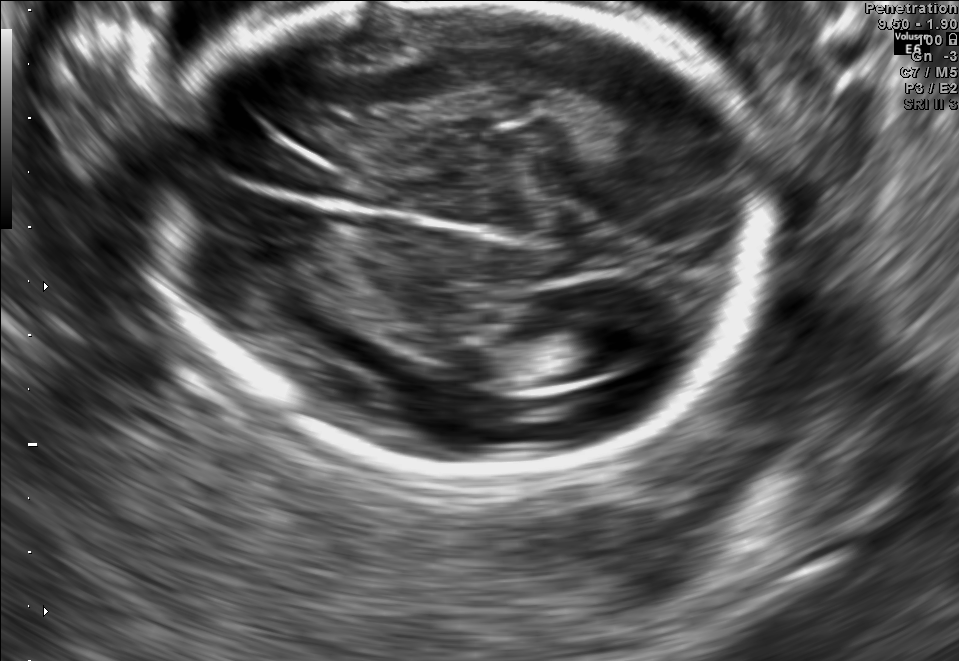
Fetal brain, trans-ventricular plane. Locate the fetal head.

Head: [146,3,777,466]